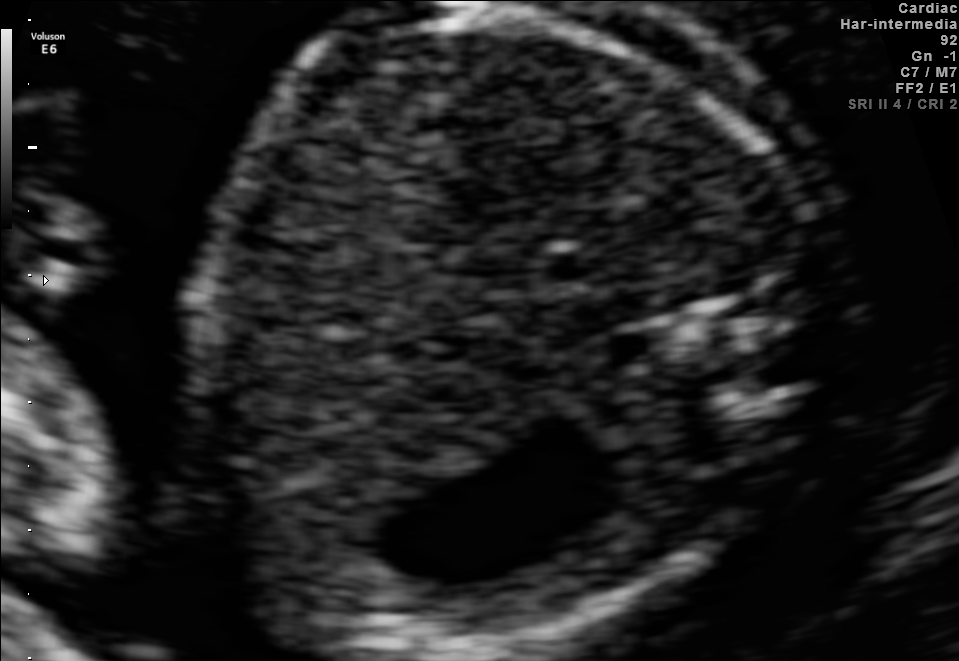
Which standard ultrasound plane is shown: fetal abdomen, fetal brain, fetal femur, fetal thorax, maternal cervix, or other? If it's fetal brain and one of the three standard brain planes (trans-thalamic, trans-cerebellum, trans-ventricular), name which.

Fetal abdomen